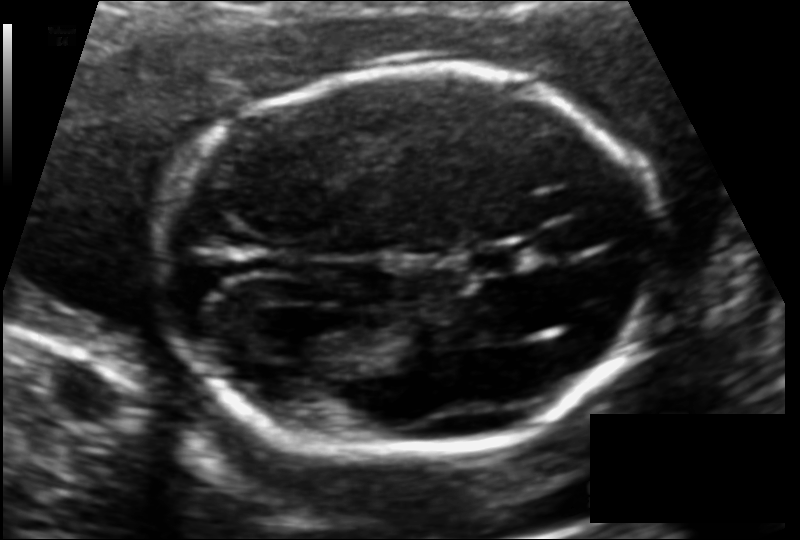
Estimate the fetal head circumference from this 2D ultrasound. Image width: 93.1 mm.

Head circumference: 168.3 mm.